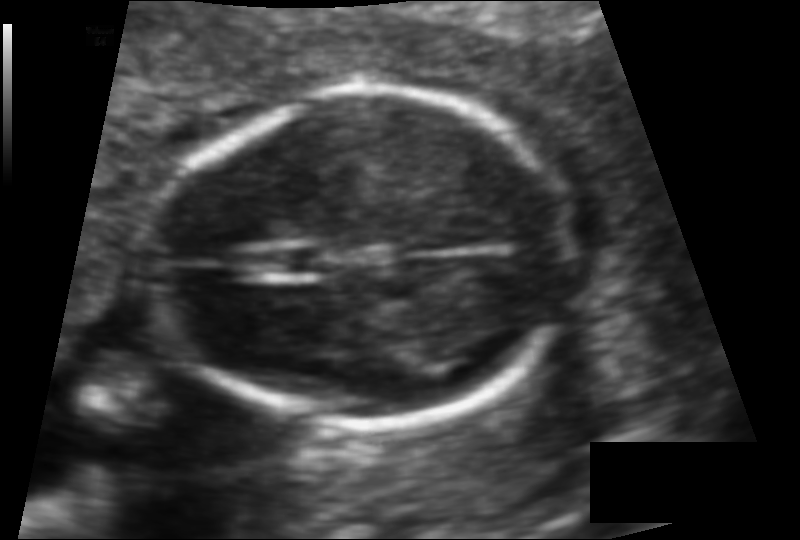
Fetal head ultrasound. Image width: 75.5 mm. Locate the fetal head.

Head: [163,91,562,426]